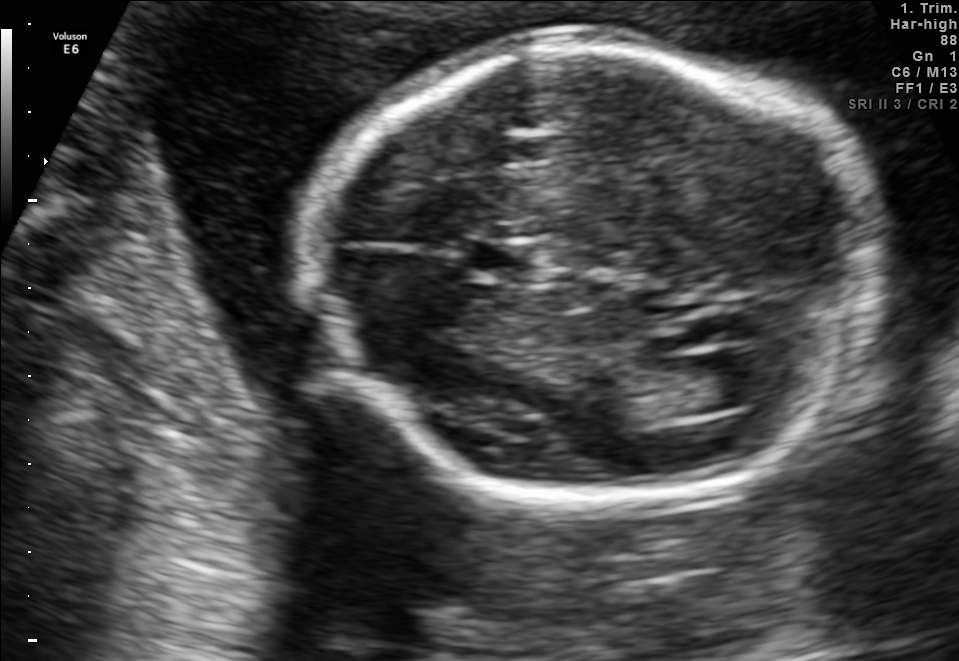
Fetal brain, trans-ventricular plane. Where is the lateral ventricle?

Lateral ventricle bounding box: [690,340,793,415]